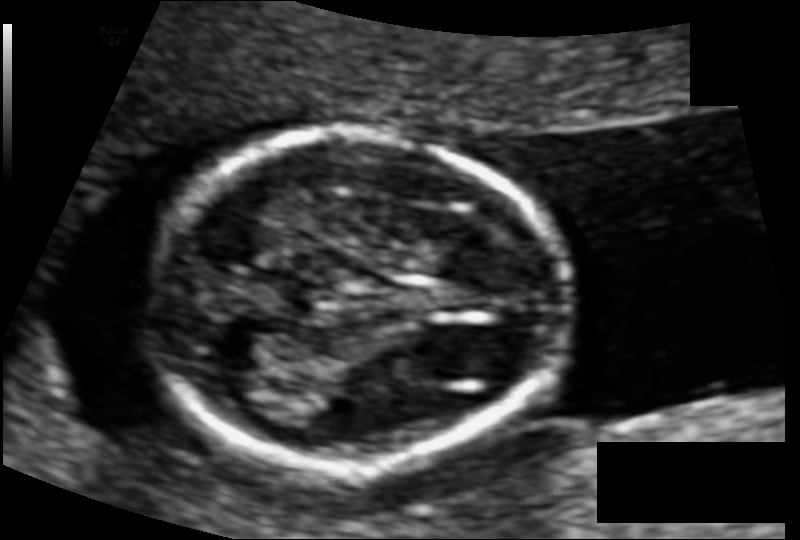
Fetal head ultrasound. Image width: 66.8 mm. Give [x1,y1,x2,y2] bounding boxes for each visible structure among: fetal head, CSP, LV.

Head: [153,133,567,464]